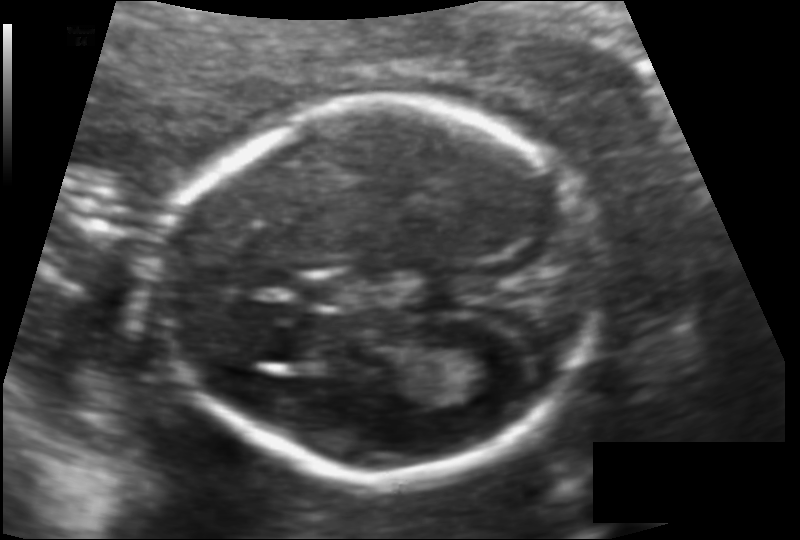
Fetal head ultrasound. Image width: 90.5 mm. Locate the fetal head and, if visible, the cavum septum pellucidum (CSP) and lateral ventricle (LV). Give bounding boxes as [x1,y1,x2,y2].

Head: [160,105,600,478]
CSP: [295,276,357,307]
Lateral ventricle: [454,341,537,401]